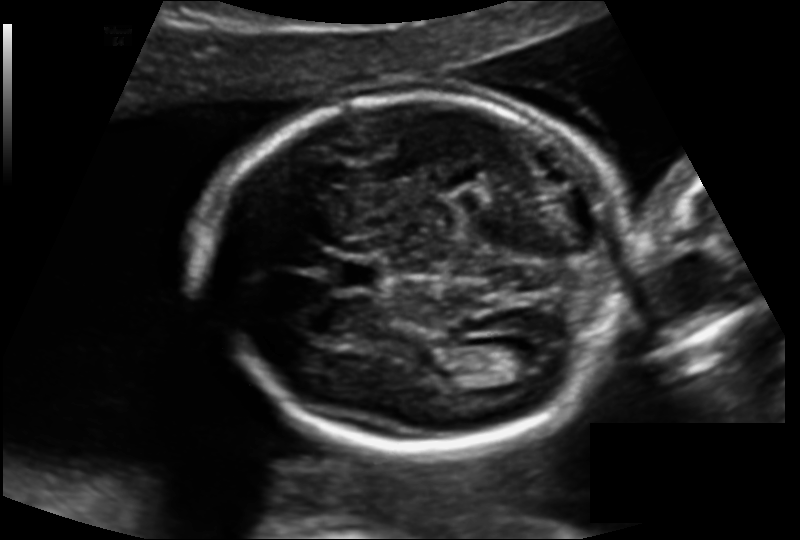
Fetal head ultrasound. Image width: 110.2 mm. Give [x1,y1,x2,y2] bounding boxes for each visible structure among: fetal head, CSP, LV.

Head: [203,95,626,450]
CSP: [334,259,379,291]
Lateral ventricle: [484,337,540,374]